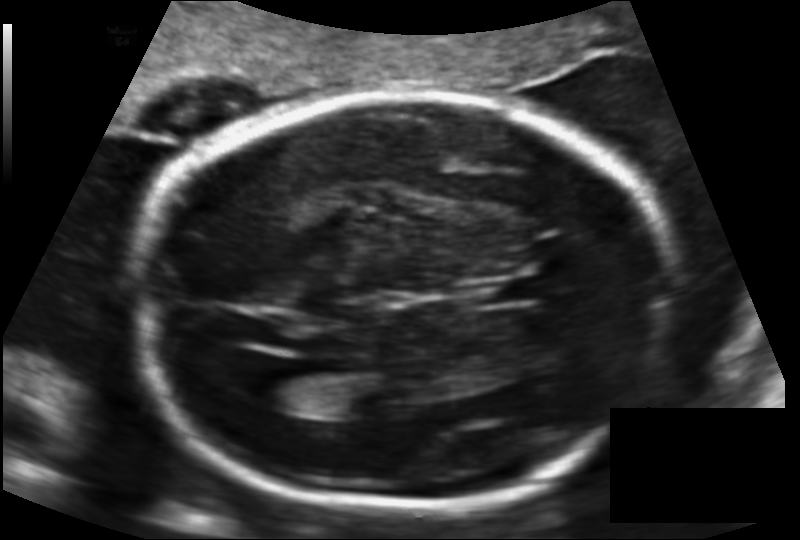
Fetal head ultrasound. Image width: 113.0 mm. Give [x1,y1,x2,y2] bounding boxes for each visible structure among: fetal head, CSP, LV.

Head: [131,96,677,508]
CSP: [468,275,538,308]
Lateral ventricle: [243,358,320,415]